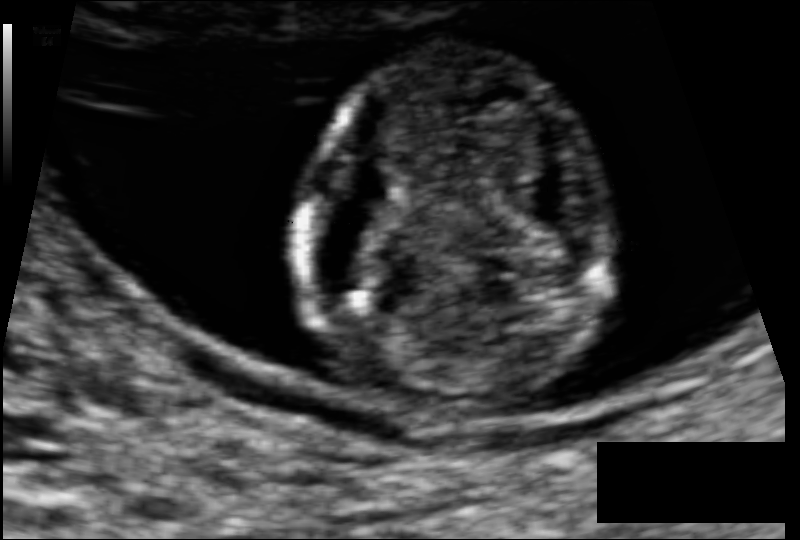
From this fetal ultrasound, estimate the head circumference (image width 59.5 mm).

Head circumference: 80.5 mm.